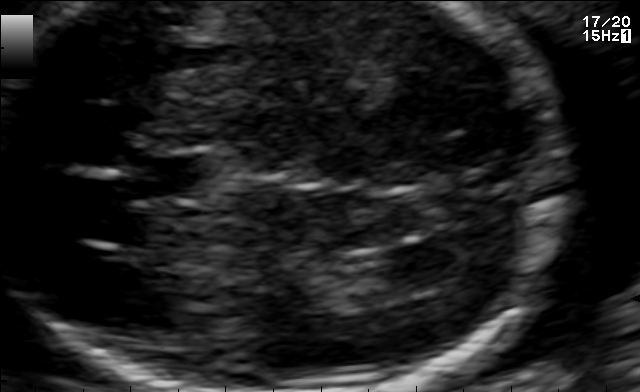
Identify the standard plane in this ultrasound image: fetal abdomen, fetal brain, fetal femur, fetal thorax, maternal cervix, or other. If it's fetal brain and one of the three standard brain planes (trans-thalamic, trans-cerebellum, trans-ventricular), name which.

Fetal brain (trans-ventricular plane)